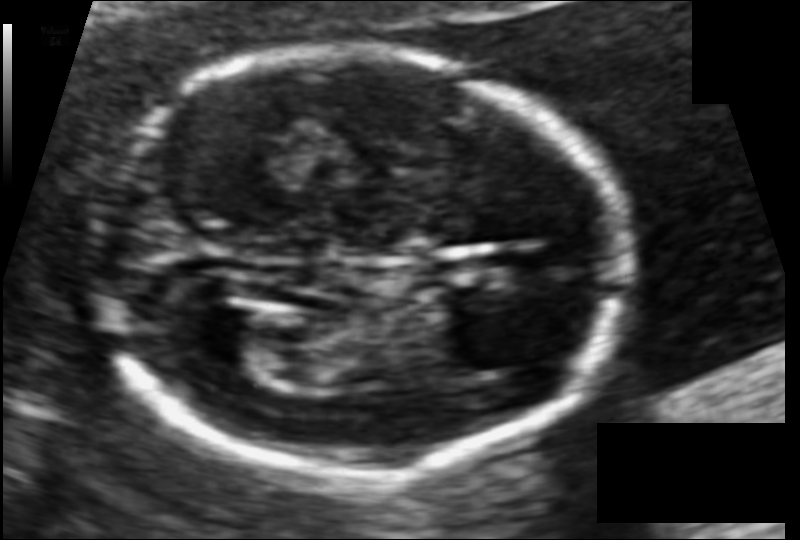
What is the fetal head circumference? Image width is 69.9 mm.

135.4 mm